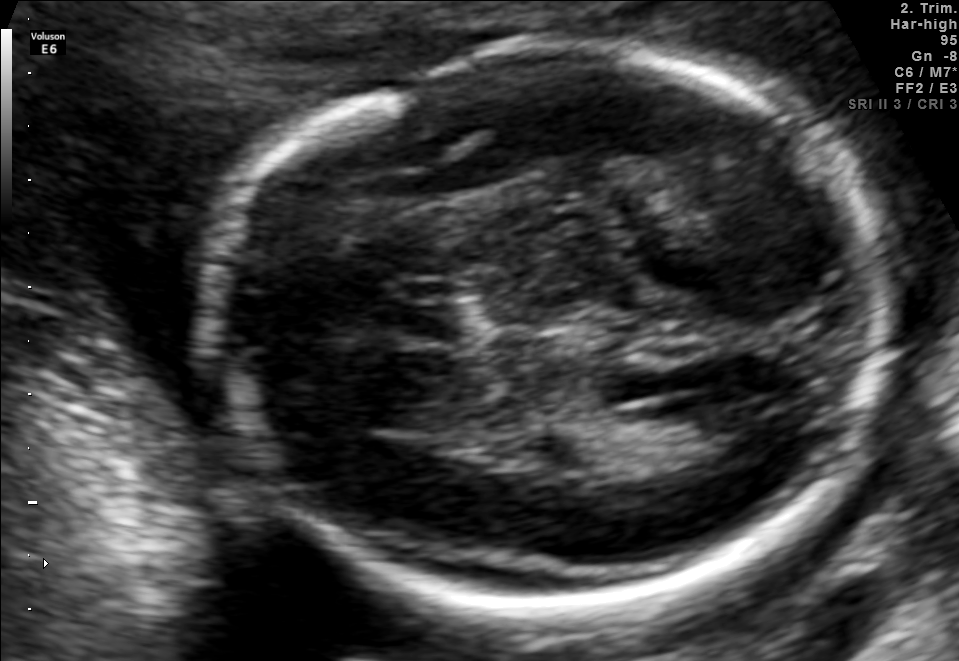
Fetal brain, trans-ventricular plane. Locate the lateral ventricle.

Lateral ventricle: [669,375,789,473]